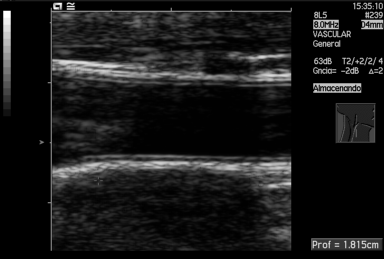
Which standard ultrasound plane is shown: fetal abdomen, fetal brain, fetal femur, fetal thorax, maternal cervix, or other? If it's fetal brain and one of the three standard brain planes (trans-thalamic, trans-cerebellum, trans-ventricular), name which.

Other